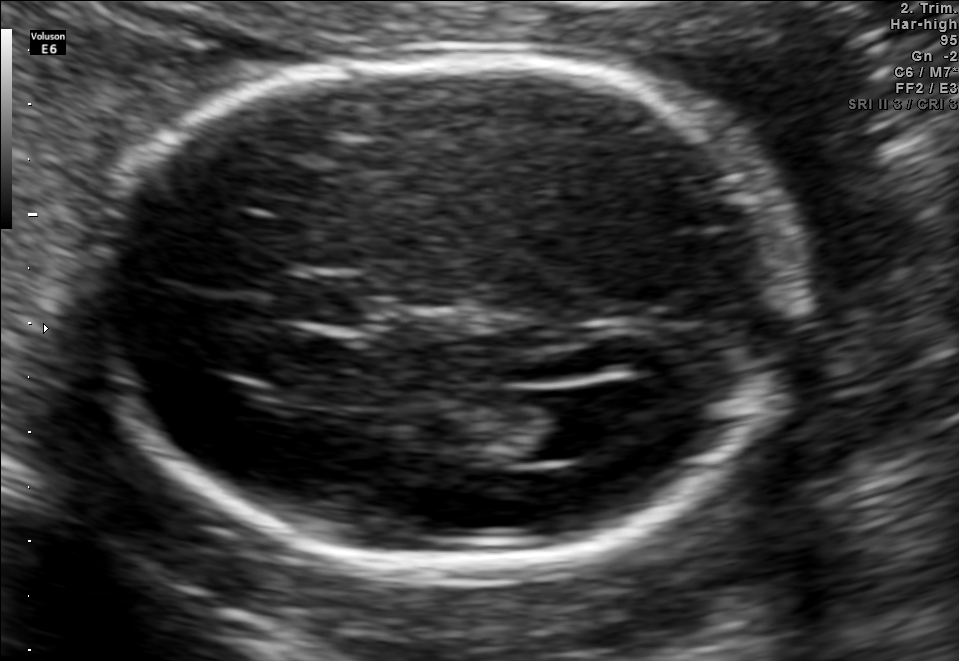
In this fetal brain, trans-ventricular plane, give bounding boxes for the head outline, cavum septum pellucidum (CSP), and lateral ventricle (LV), where visible.

Head: [78,45,819,578]
CSP: [288,275,364,325]
Lateral ventricle: [518,386,629,462]